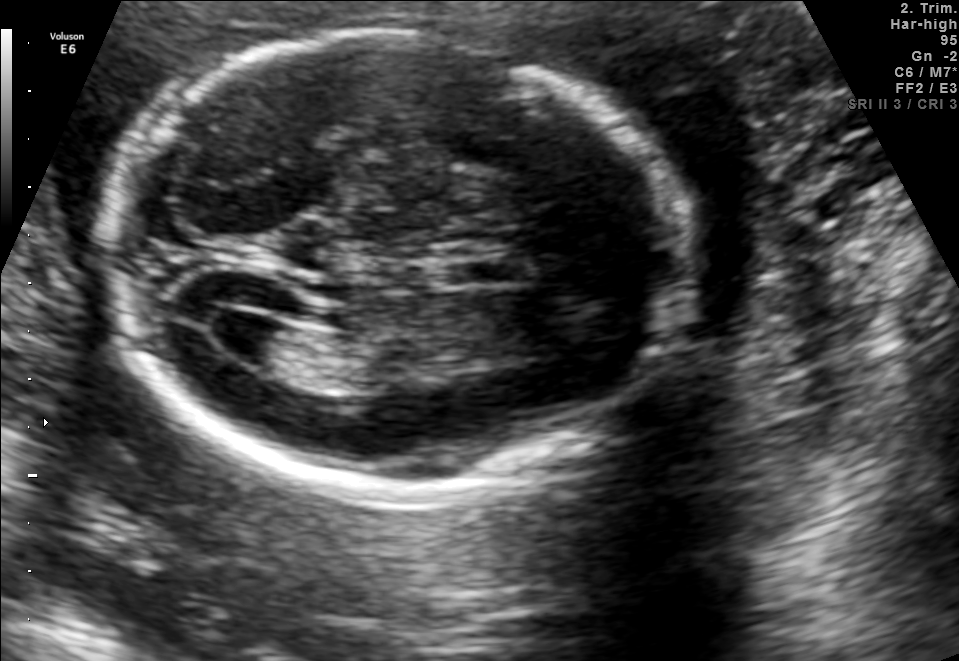
In this fetal brain, trans-ventricular plane, give the bounding box of the lateral ventricle.

[189,287,286,369]